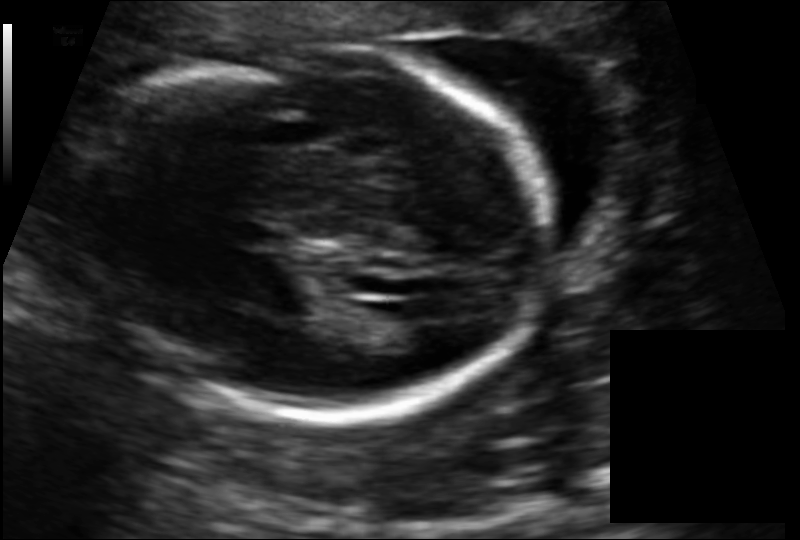
Fetal head ultrasound. Image width: 108.7 mm. Locate the fetal head and, if visible, the cavum septum pellucidum (CSP) and lateral ventricle (LV). Give bounding boxes as [x1,y1,x2,y2].

Head: [96,47,551,418]